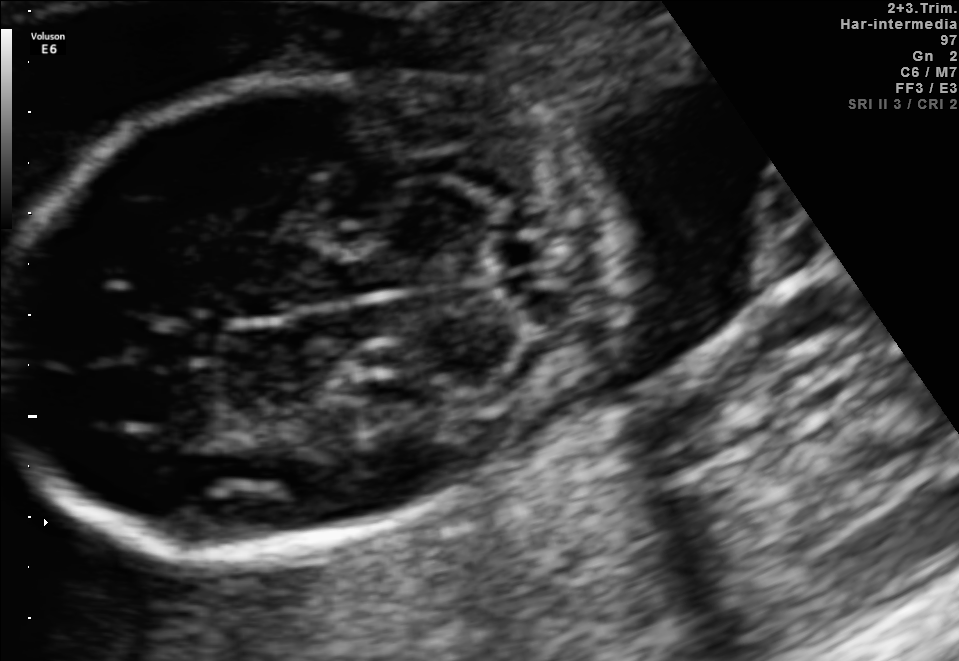
Fetal brain, trans-cerebellum plane. Locate the fetal head and, if visible, the cavum septum pellucidum (CSP) and lateral ventricle (LV). Give bounding boxes as [x1,y1,x2,y2].

Head: [3,71,612,550]
CSP: [138,318,220,372]